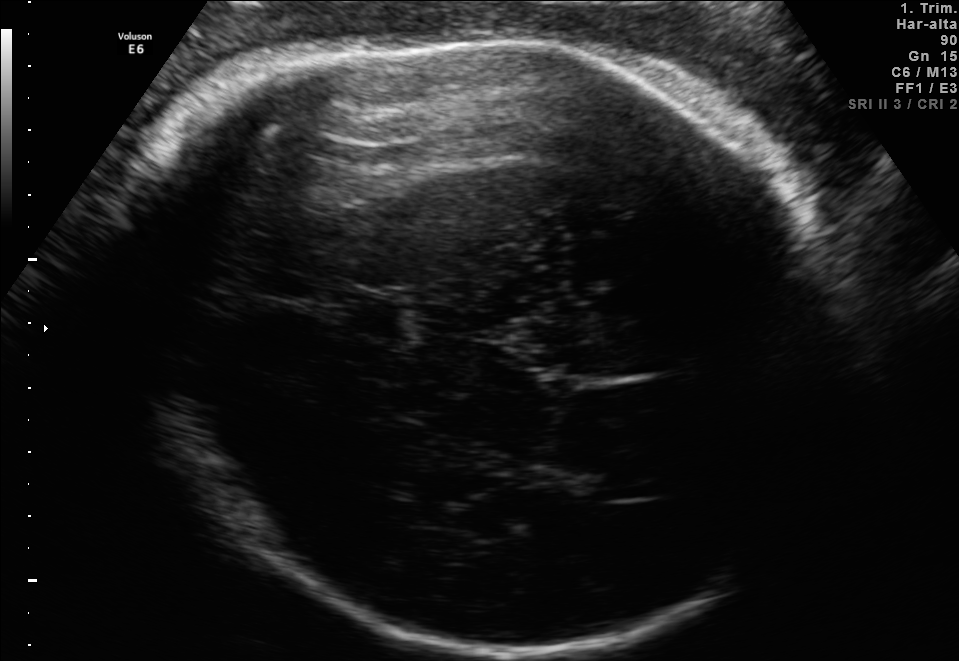
Fetal brain, trans-thalamic plane. Give [x1,y1,x2,y2] bounding boxes for each visible structure among: fetal head, CSP, LV.

Head: [133,33,846,652]
CSP: [335,290,404,339]
Lateral ventricle: [563,460,663,503]